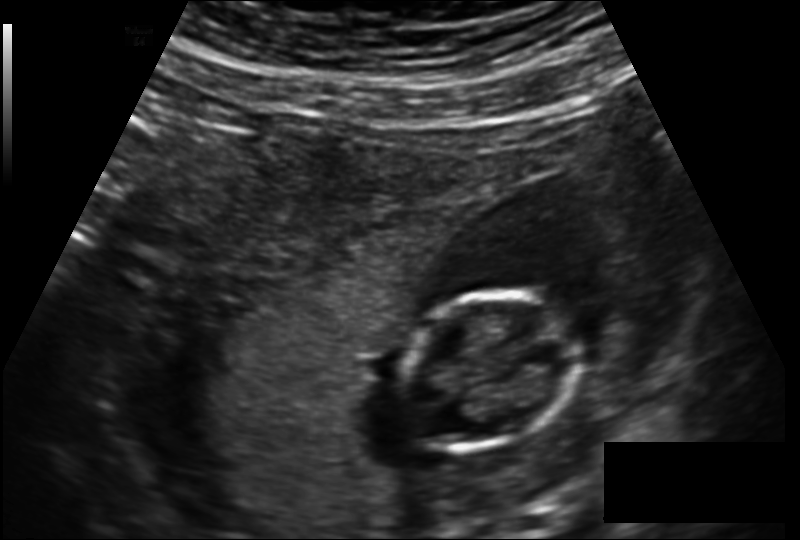
In this fetal head ultrasound, give bounding boxes for the head outline, cavum septum pellucidum (CSP), and lateral ventricle (LV), where visible. Image width: 128.2 mm.

Head: [395,291,578,452]